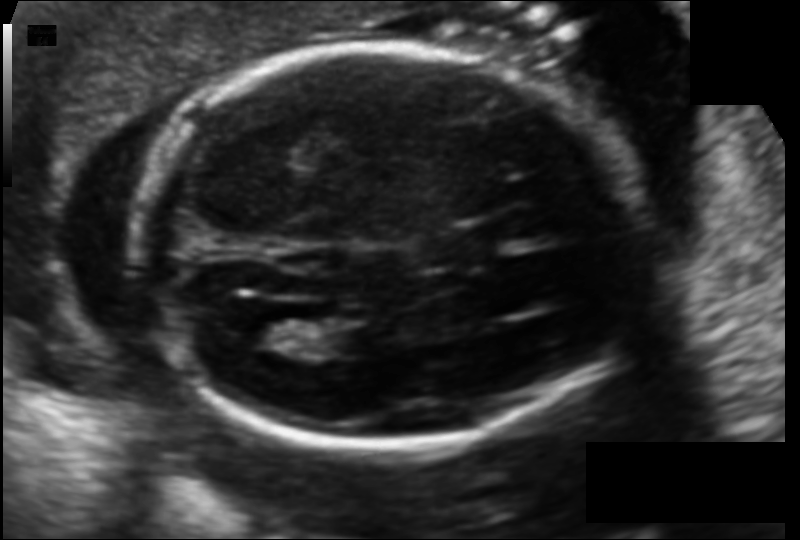
Fetal head ultrasound. Image width: 96.5 mm. Give [x1,y1,x2,y2] bounding boxes for each visible structure among: fetal head, CSP, LV.

Head: [137,45,633,451]
CSP: [421,230,485,272]
Lateral ventricle: [243,314,301,353]